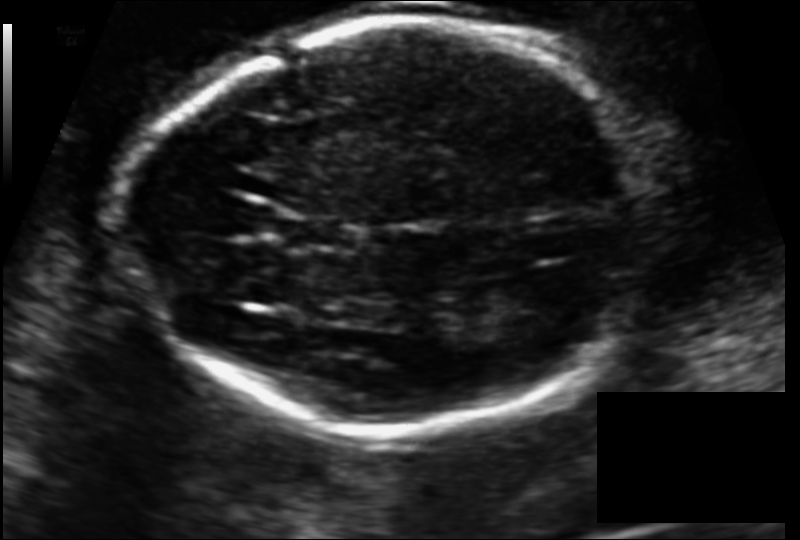
Measure the fetal head circumference shown in this ultrasound image. Image width: 98.9 mm.

Head circumference: 189.1 mm.